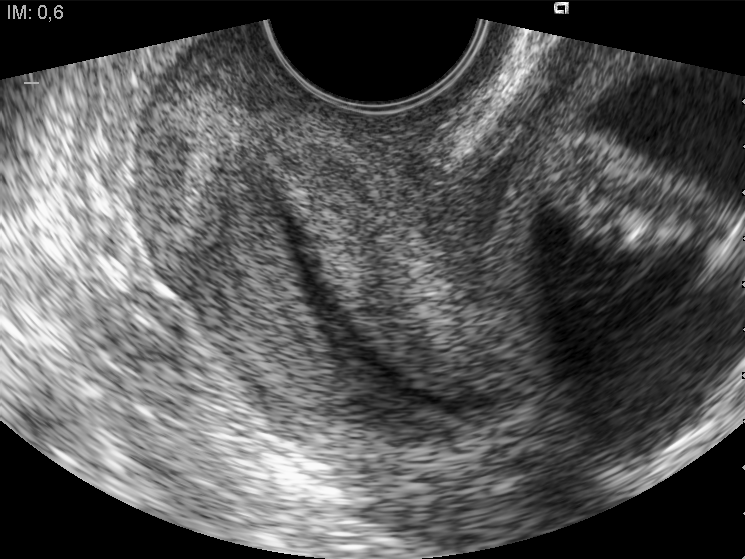
Identify the standard plane in this ultrasound image: fetal abdomen, fetal brain, fetal femur, fetal thorax, maternal cervix, or other. If it's fetal brain and one of the three standard brain planes (trans-thalamic, trans-cerebellum, trans-ventricular), name which.

Maternal cervix